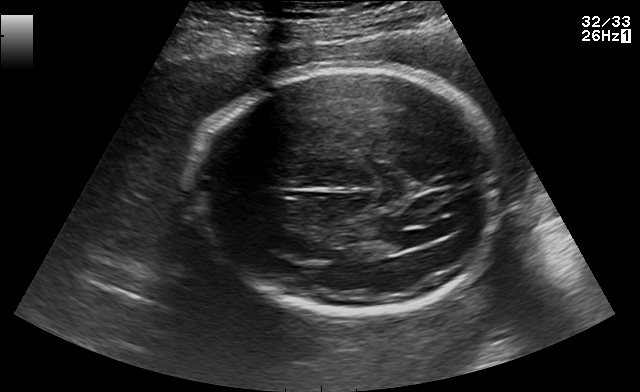
Fetal brain, trans-ventricular plane. Where is the lateral ventricle?

Lateral ventricle bounding box: [382,217,440,255]